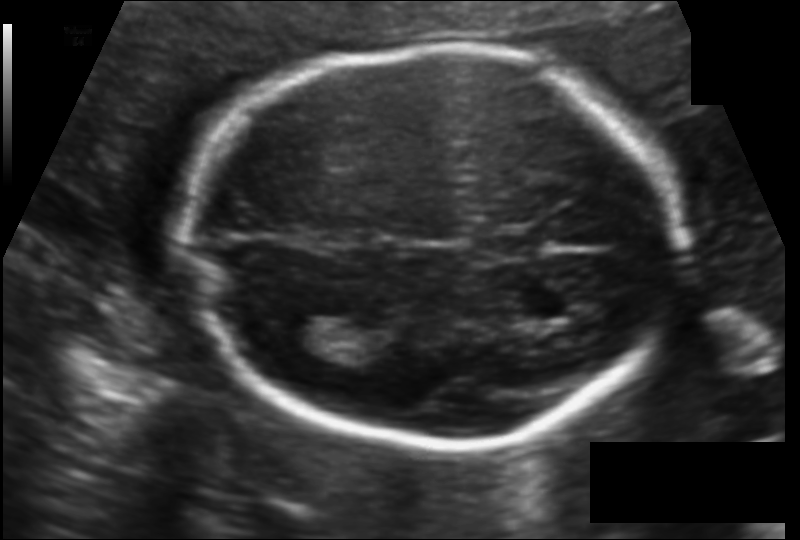
Estimate the fetal head circumference from this 2D ultrasound.

Head circumference: 180.6 mm (image width 99.4 mm).